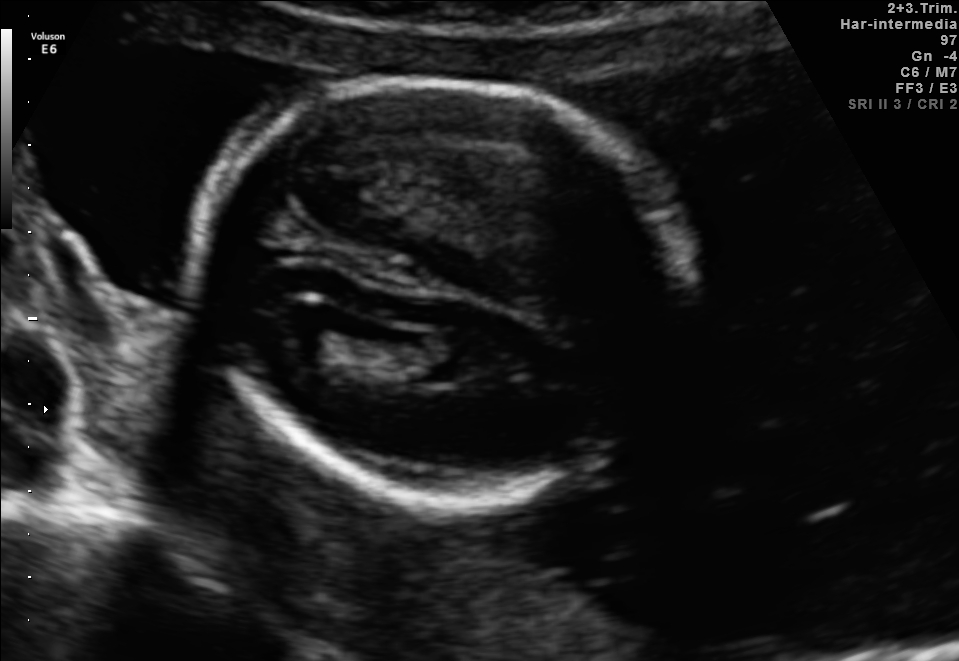
In this fetal brain, trans-ventricular plane, give bounding boxes for the head outline, cavum septum pellucidum (CSP), and lateral ventricle (LV), where visible.

Head: [181,69,716,512]